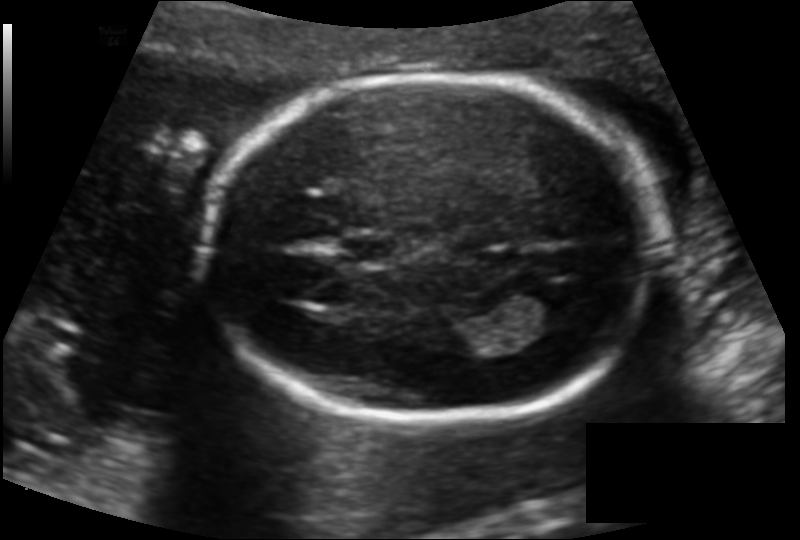
Estimate the fetal head circumference from this 2D ultrasound.

Head circumference: 172.0 mm (image width 104.1 mm).